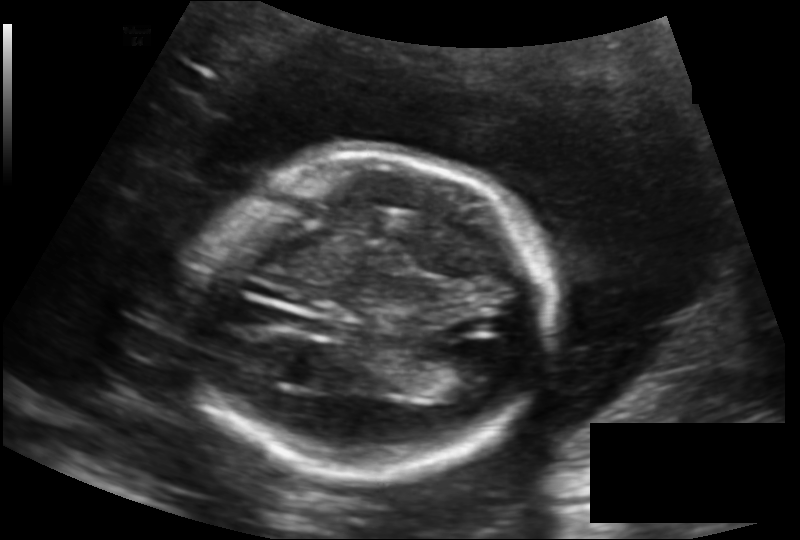
From this fetal ultrasound, estimate the head circumference (image width 122.9 mm).

Head circumference: 172.1 mm.